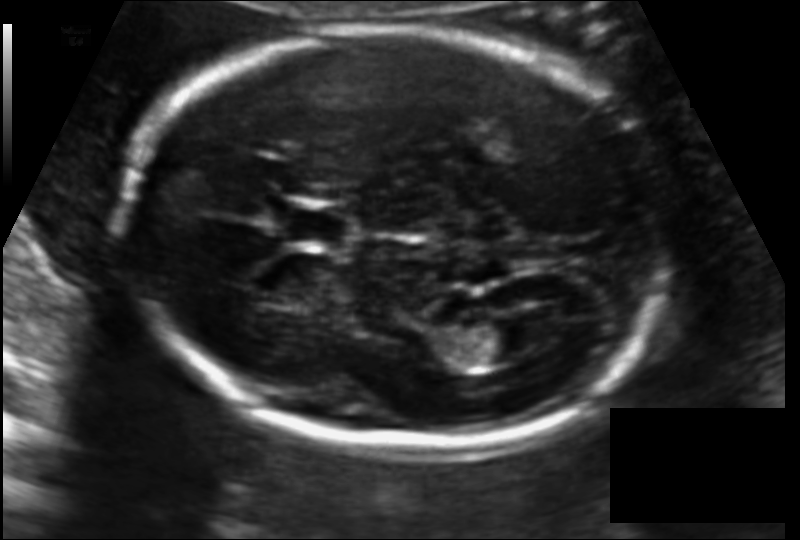
Fetal head ultrasound. Image width: 95.2 mm. Where is the cavum septum pellucidum?

CSP bounding box: [275,200,355,252]